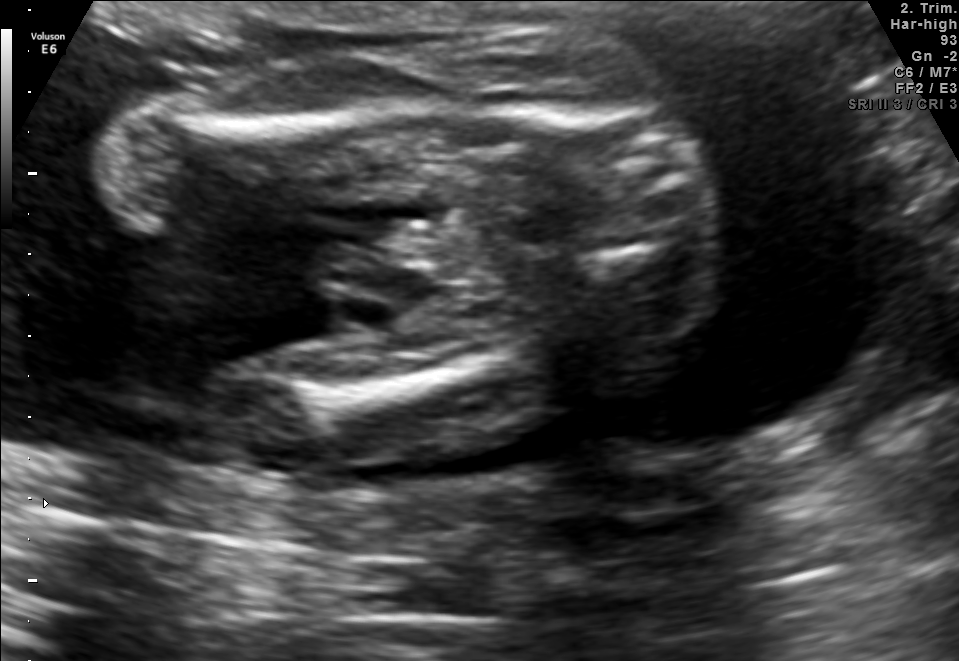
Identify the standard plane in this ultrasound image: fetal abdomen, fetal brain, fetal femur, fetal thorax, maternal cervix, or other. If it's fetal brain and one of the three standard brain planes (trans-thalamic, trans-cerebellum, trans-ventricular), name which.

Fetal femur